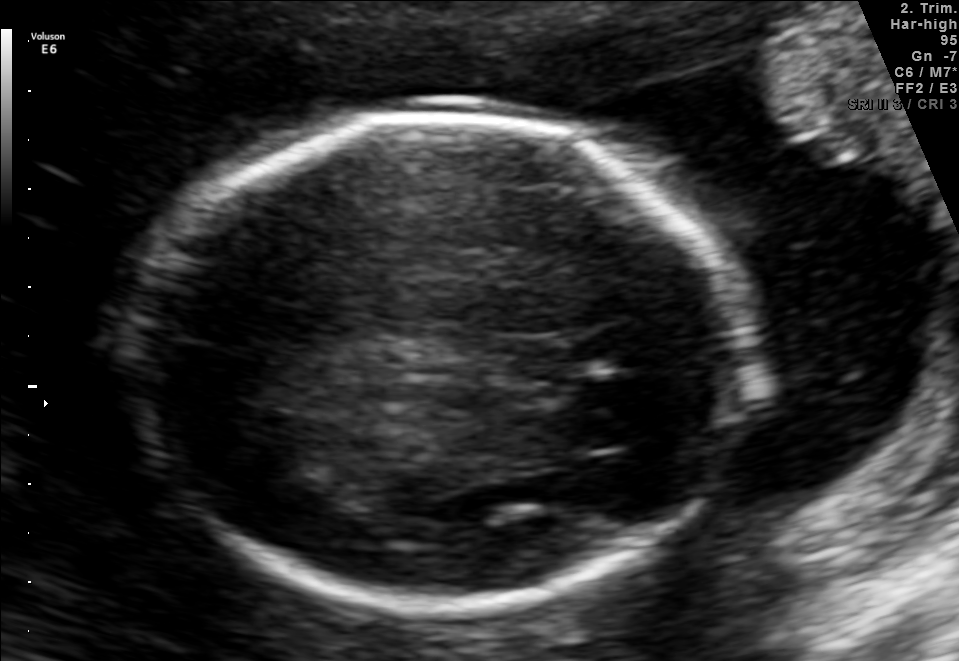
Fetal brain, trans-thalamic plane. Locate the fetal head.

Head: [142,116,749,597]